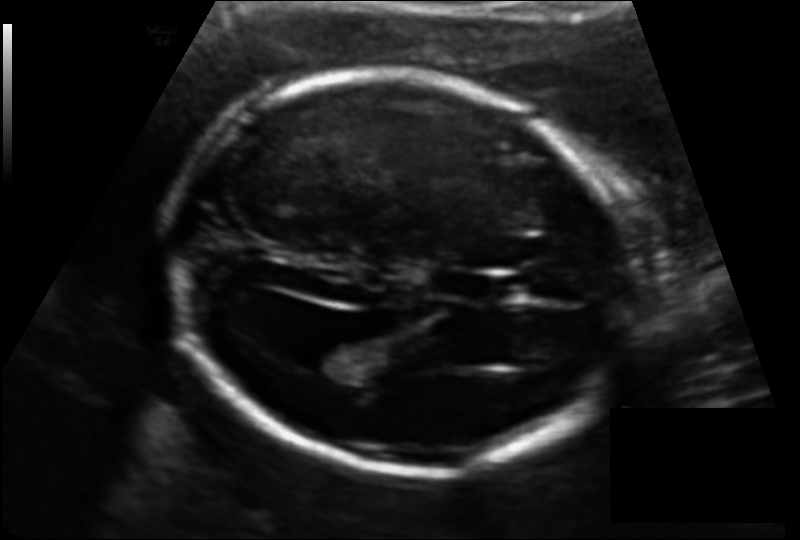
Measure the fetal head circumference shown in this ultrasound image. Image width: 104.7 mm.

Head circumference: 184.5 mm.